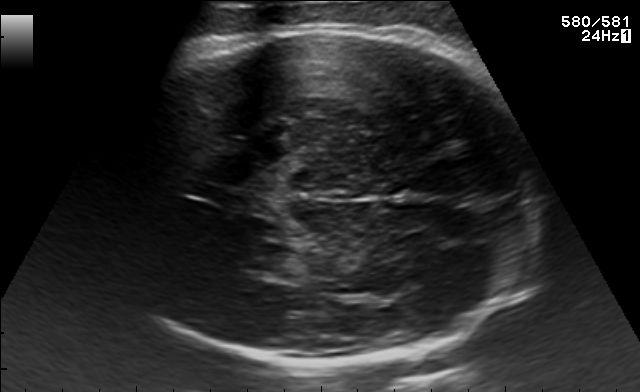
In this fetal brain, trans-thalamic plane, give the bounding box of the fetal head.

[91,29,533,364]